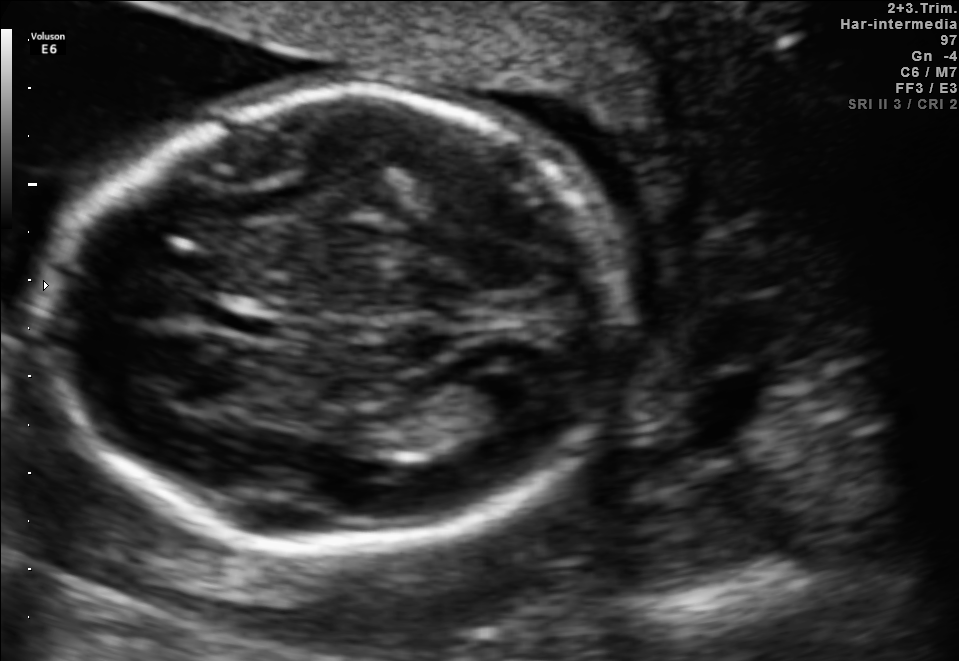
Fetal brain, trans-ventricular plane. Locate the cavum septum pellucidum.

CSP: [213,307,280,341]